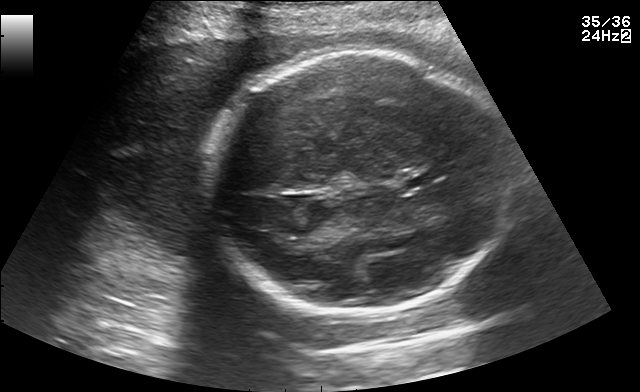
In this fetal brain, trans-thalamic plane, give the bounding box of the cavum septum pellucidum.

[404,167,442,191]